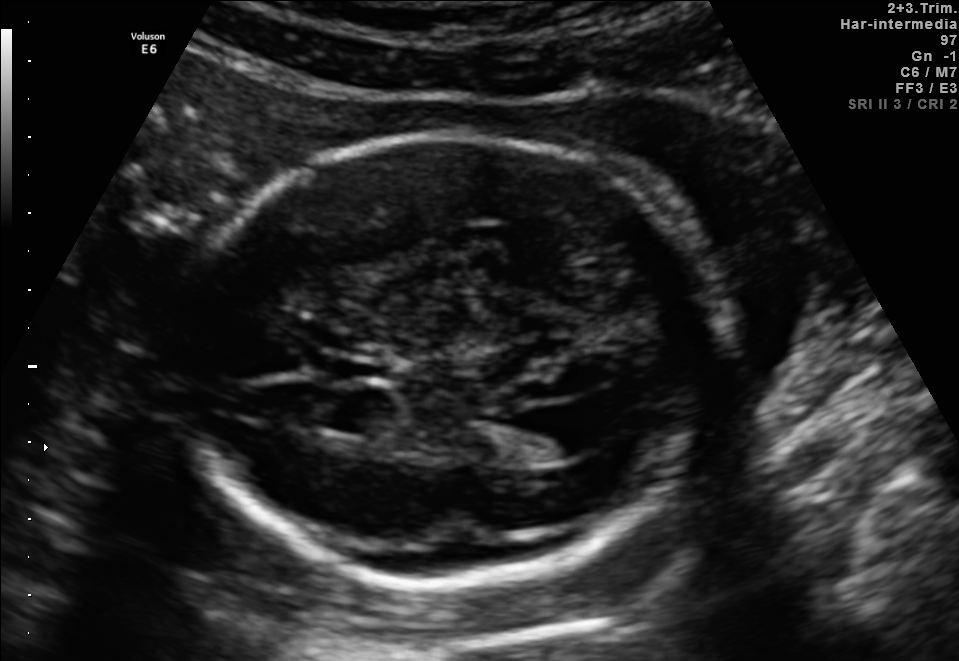
In this fetal brain, trans-ventricular plane, give bounding boxes for the head outline, cavum septum pellucidum (CSP), and lateral ventricle (LV), where visible.

Head: [162,127,747,598]
CSP: [325,359,389,379]
Lateral ventricle: [524,394,619,464]